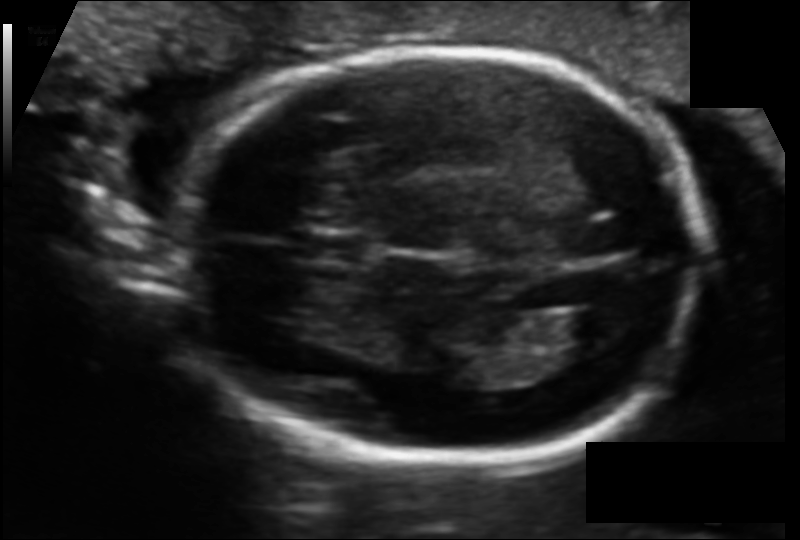
Fetal head ultrasound. Image width: 86.3 mm. Give [x1,y1,x2,y2] bounding boxes for each visible structure among: fetal head, CSP, LV.

Head: [173,50,709,467]
CSP: [304,233,369,263]
Lateral ventricle: [546,298,627,365]